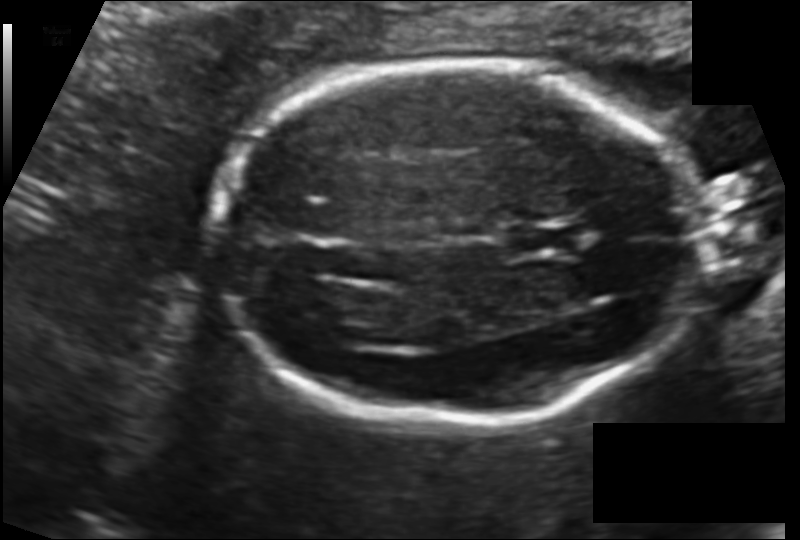
In this fetal head ultrasound, give the bounding box of the fetal head. Image width: 98.3 mm.

[212,65,707,428]